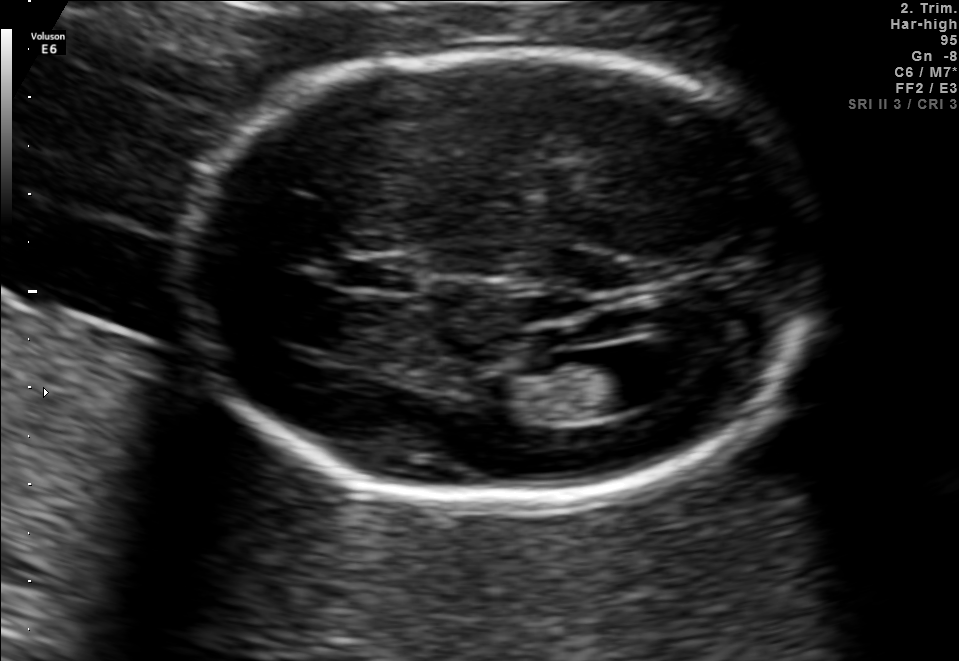
Fetal brain, trans-ventricular plane. Where is the lateral ventricle?

Lateral ventricle bounding box: [562,331,688,423]